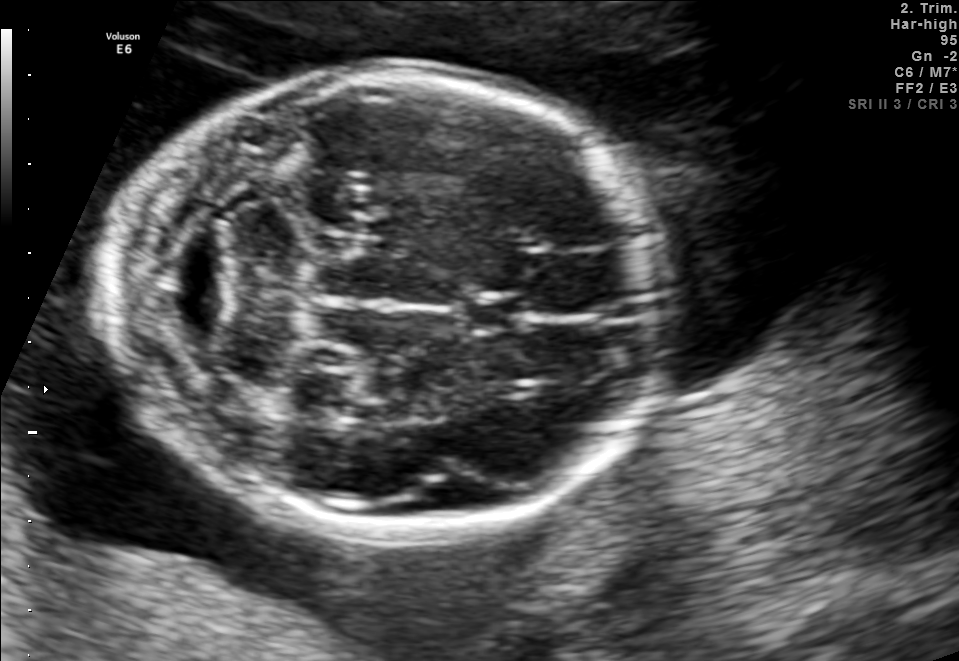
In this fetal brain, trans-cerebellum plane, give the bounding box of the cavum septum pellucidum.

[464,292,534,334]